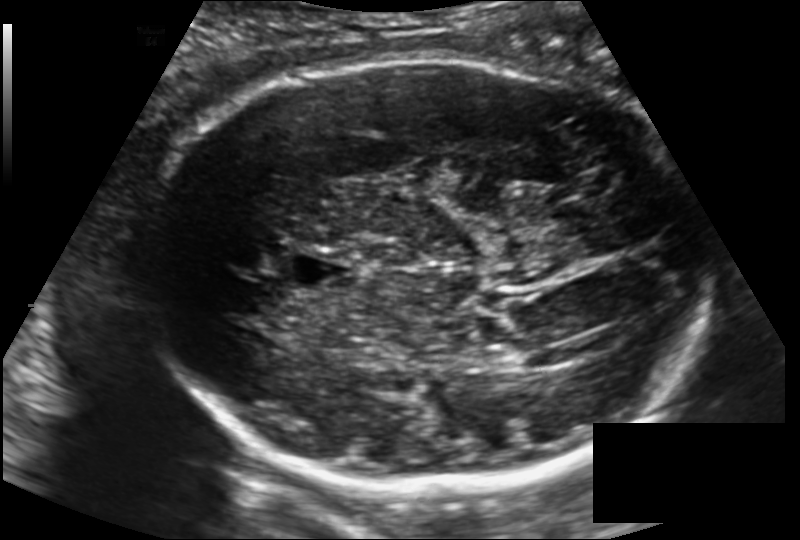
In this fetal head ultrasound, give the bounding box of the lateral ventricle. Image width: 136.5 mm.

[494,338,546,370]